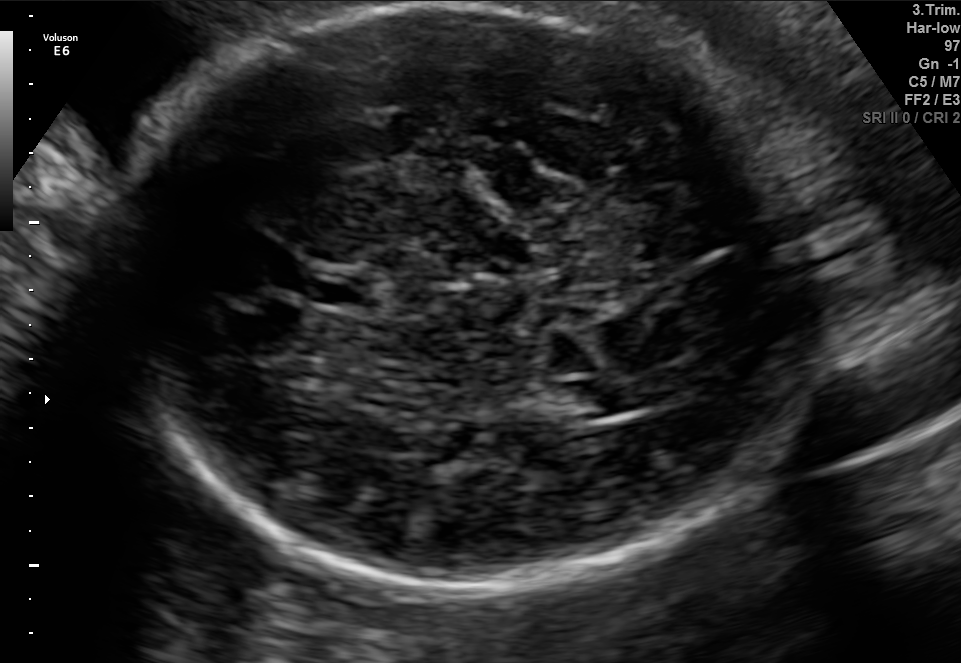
Fetal brain, trans-ventricular plane. Locate the lateral ventricle.

Lateral ventricle: [565,368,656,422]